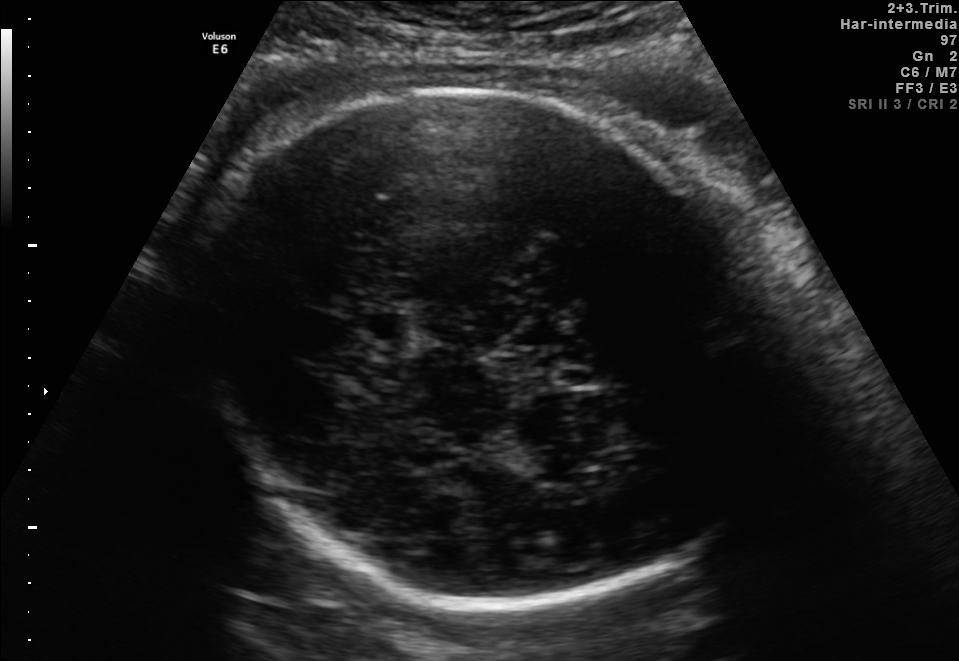
Fetal brain, trans-thalamic plane. Give [x1,y1,x2,y2] bounding boxes for each visible structure among: fetal head, CSP, LV.

Head: [195,91,766,608]
CSP: [349,303,411,348]